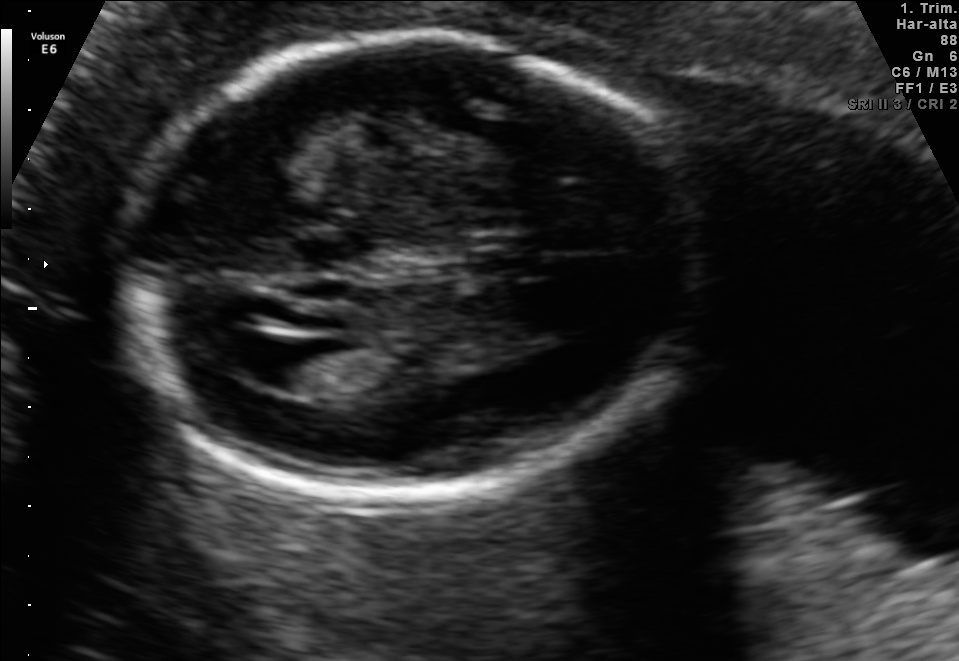
Identify the standard plane in this ultrasound image: fetal abdomen, fetal brain, fetal femur, fetal thorax, maternal cervix, or other. If it's fetal brain and one of the three standard brain planes (trans-thalamic, trans-cerebellum, trans-ventricular), name which.

Fetal brain (trans-ventricular plane)